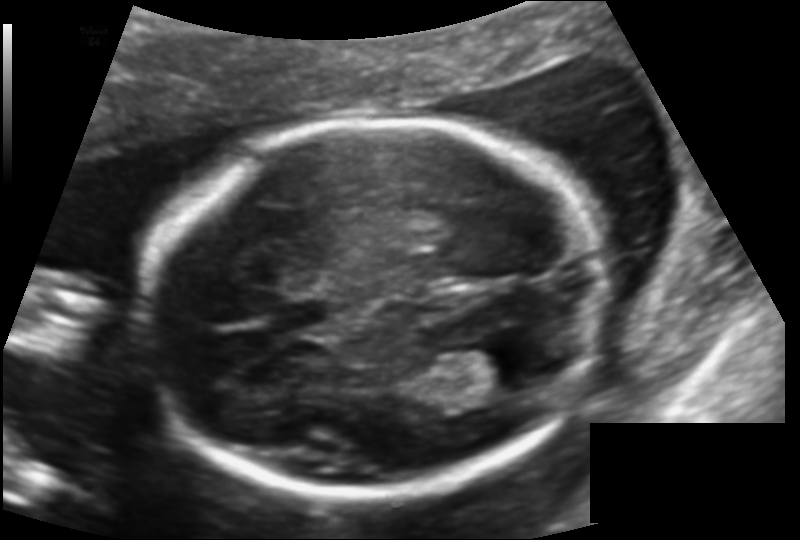
Estimate the fetal head circumference from this 2D ultrasound.

Head circumference: 177.1 mm (image width 105.2 mm).